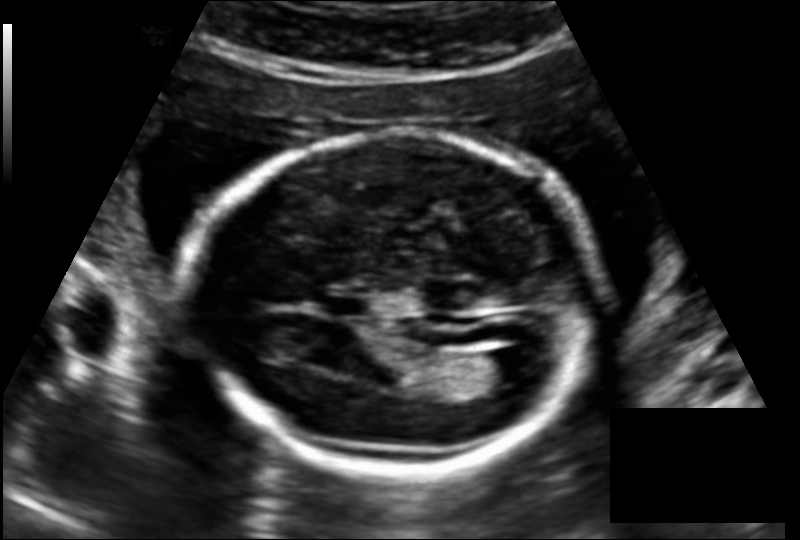
Fetal head ultrasound. Image width: 115.9 mm. Give [x1,y1,x2,y2] bounding boxes for each visible structure among: fetal head, CSP, LV.

Head: [191,131,602,473]
CSP: [322,295,368,318]
Lateral ventricle: [470,344,536,389]